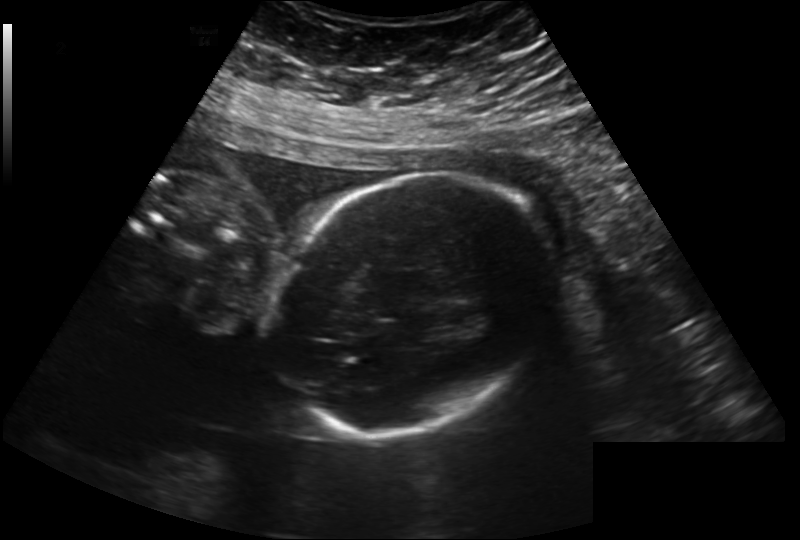
From this fetal ultrasound, estimate the head circumference (image width 177.4 mm).

Head circumference: 193.0 mm.